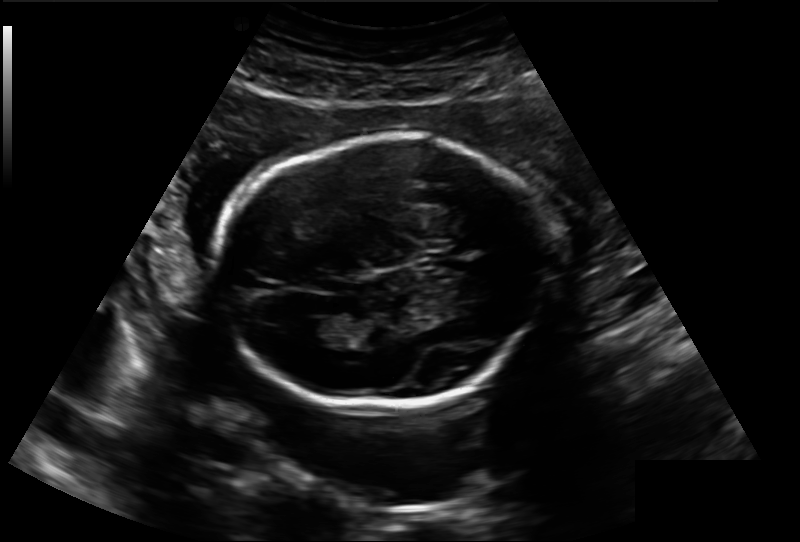
Fetal head ultrasound. Image width: 150.3 mm. Where is the fetal head?

Head bounding box: [219,135,542,410]